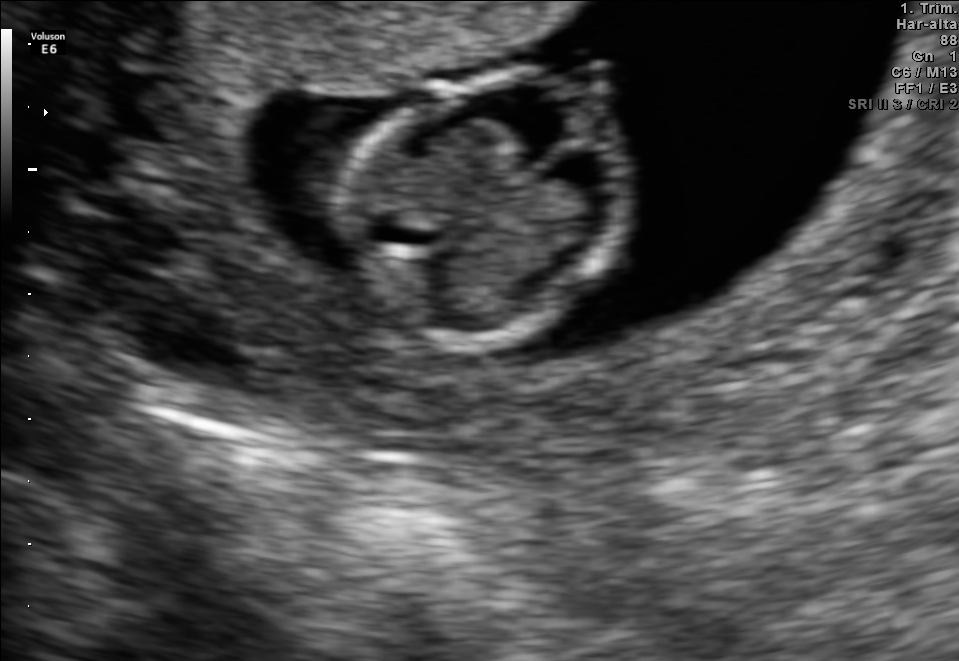
Fetal brain, trans-thalamic plane. Locate the fetal head and, if visible, the cavum septum pellucidum (CSP) and lateral ventricle (LV). Give bounding boxes as [x1,y1,x2,y2].

Head: [347,70,638,341]